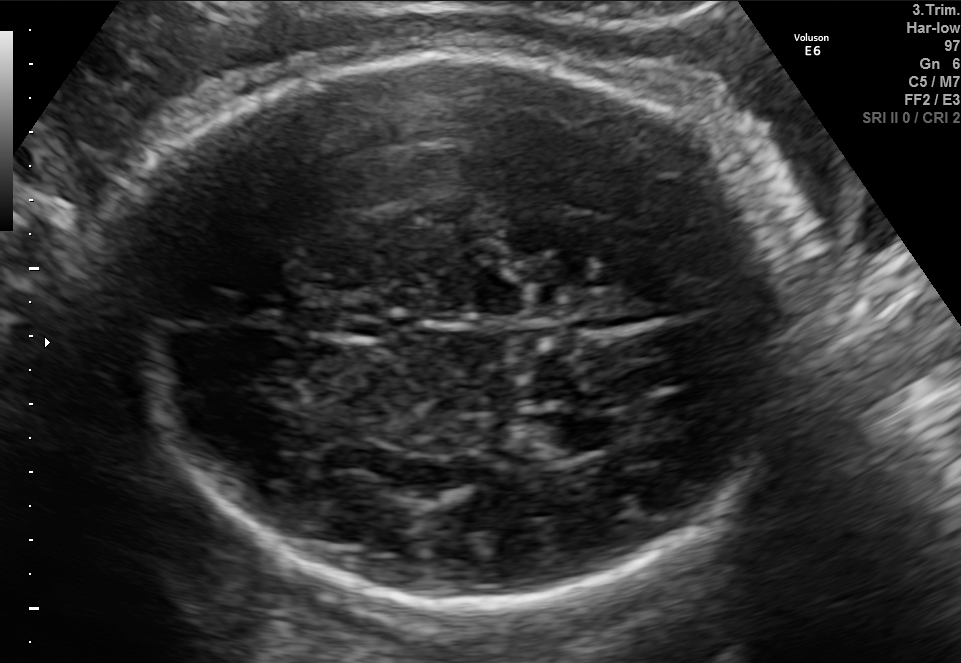
In this fetal brain, trans-thalamic plane, give the bounding box of the fetal head.

[109,42,794,605]